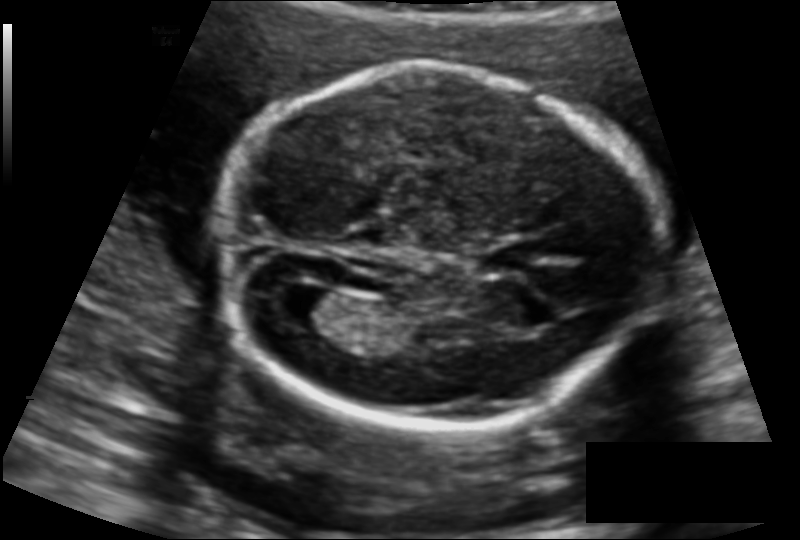
Estimate the fetal head circumference from this 2D ultrasound. Image width: 101.8 mm.

Head circumference: 161.4 mm.